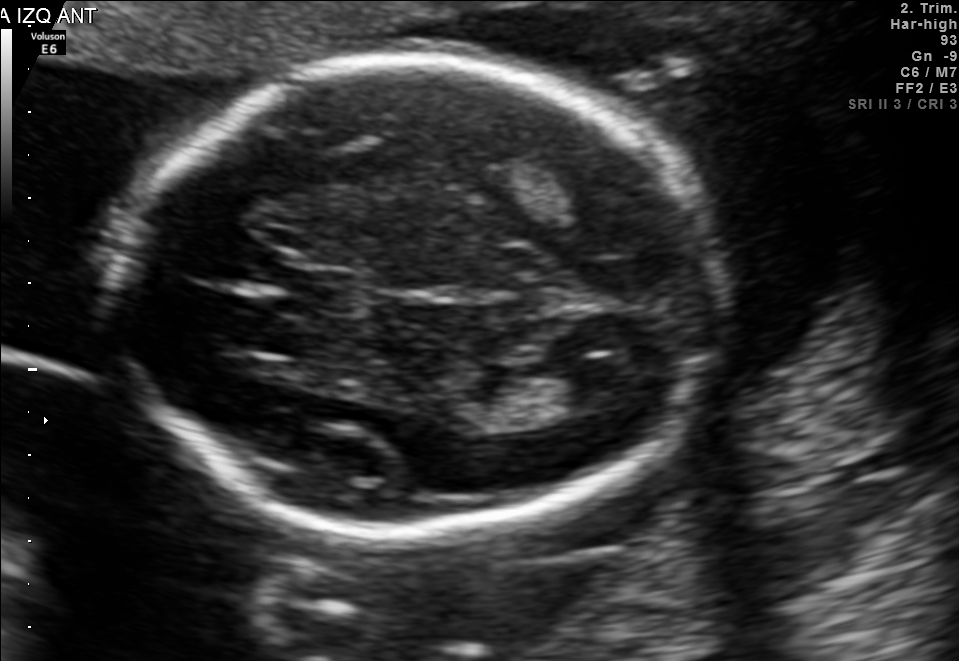
Fetal brain, trans-thalamic plane. Locate the fetal head and, if visible, the cavum septum pellucidum (CSP) and lateral ventricle (LV). Give bounding boxes as [x1,y1,x2,y2].

Head: [110,61,711,528]
CSP: [282,269,352,313]
Lateral ventricle: [529,349,631,425]